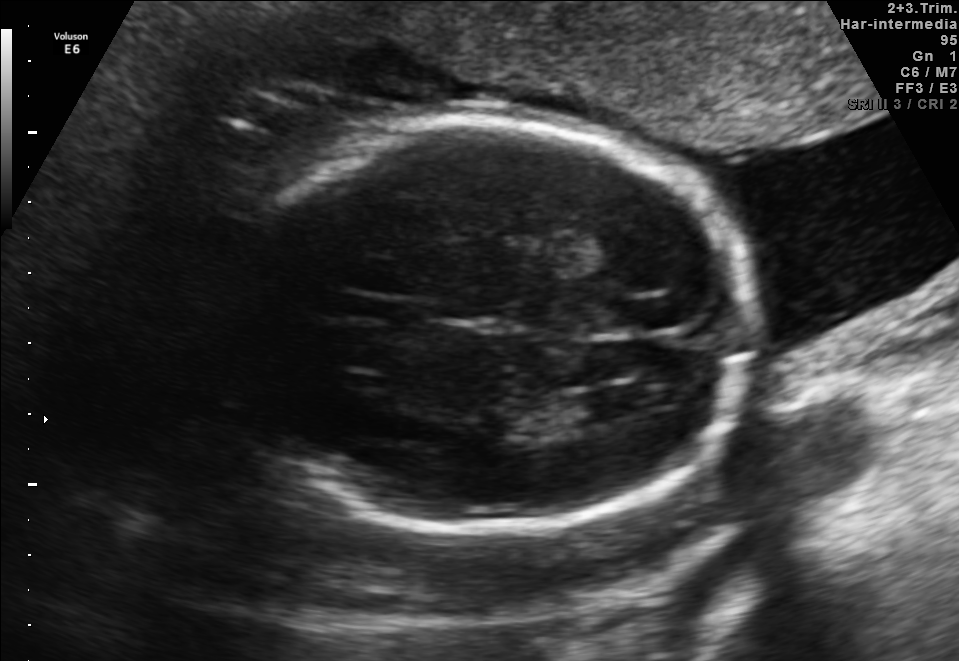
Fetal brain, trans-ventricular plane. Where is the fetal head?

Head bounding box: [235,111,762,536]